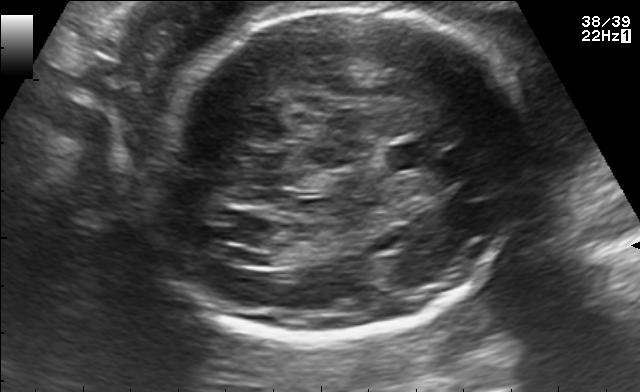
Which standard ultrasound plane is shown: fetal abdomen, fetal brain, fetal femur, fetal thorax, maternal cervix, or other? If it's fetal brain and one of the three standard brain planes (trans-thalamic, trans-cerebellum, trans-ventricular), name which.

Fetal brain (trans-ventricular plane)